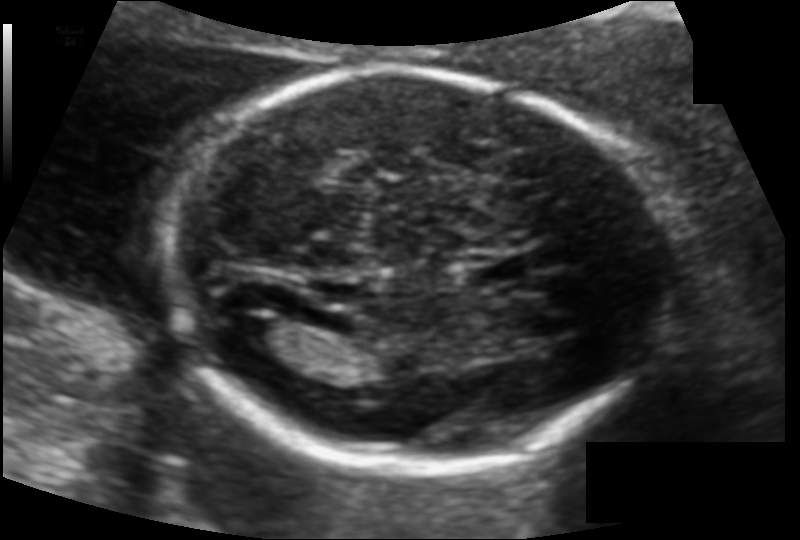
Fetal head ultrasound. Image width: 91.9 mm. Locate the lateral ventricle.

Lateral ventricle: [227,314,285,350]